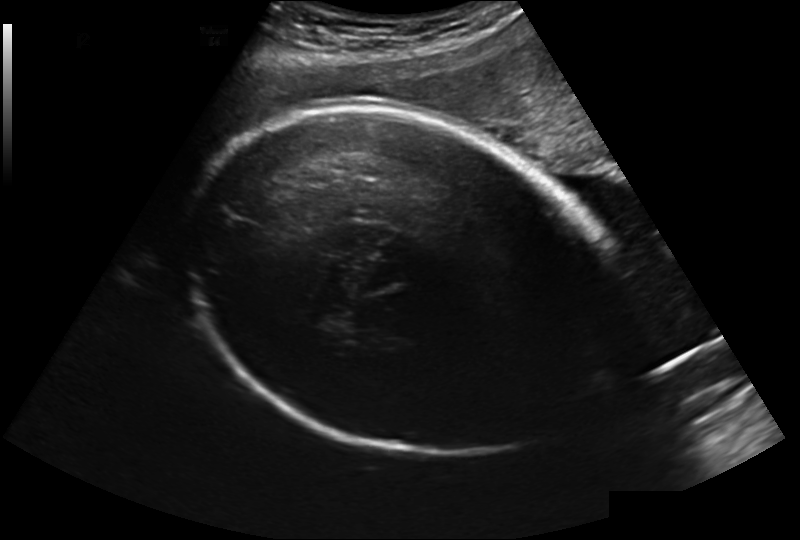
Fetal head ultrasound. Image width: 192.6 mm. Locate the fetal head and, if visible, the cavum septum pellucidum (CSP) and lateral ventricle (LV). Give bounding boxes as [x1,y1,x2,y2].

Head: [185,109,611,455]